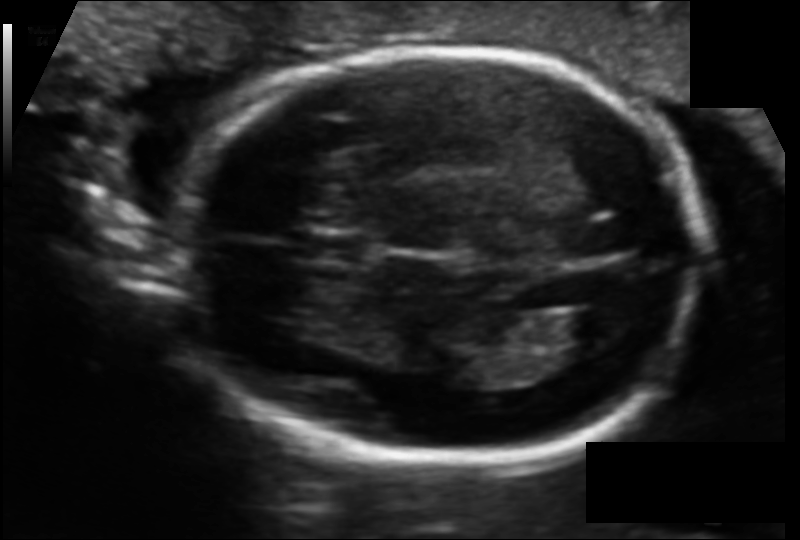
From this fetal ultrasound, estimate the head circumference (image width 86.3 mm).

Head circumference: 166.9 mm.